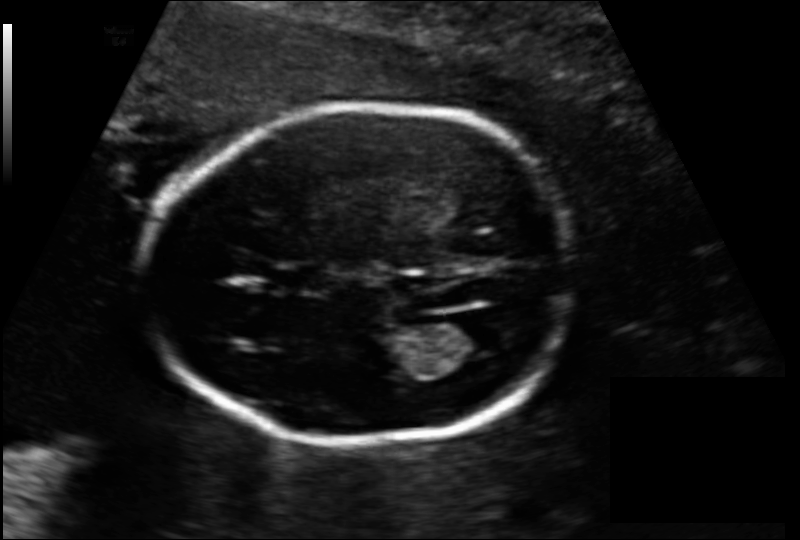
In this fetal head ultrasound, give the bounding box of the fetal head. Image width: 109.4 mm.

[148,105,571,444]